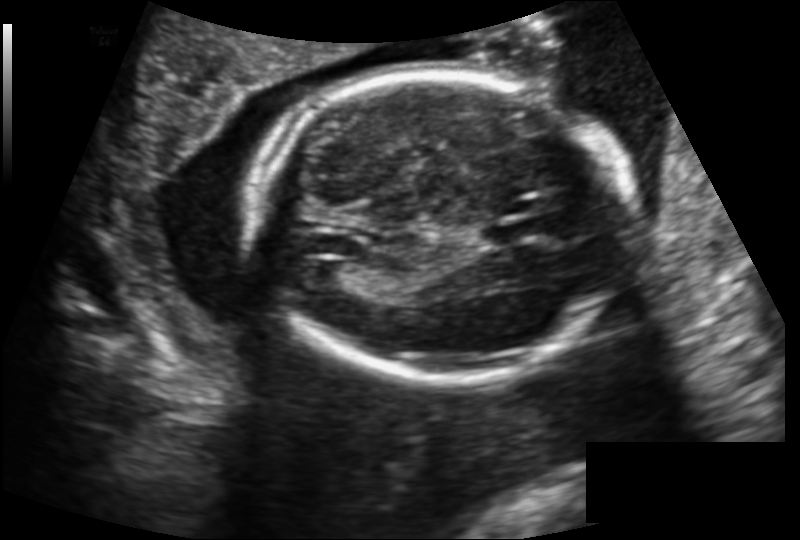
Fetal head ultrasound. Image width: 127.5 mm. Give [x1,y1,x2,y2] bounding boxes for each visible structure among: fetal head, CSP, LV.

Head: [250,70,631,380]
CSP: [480,216,536,248]
Lateral ventricle: [308,262,348,287]